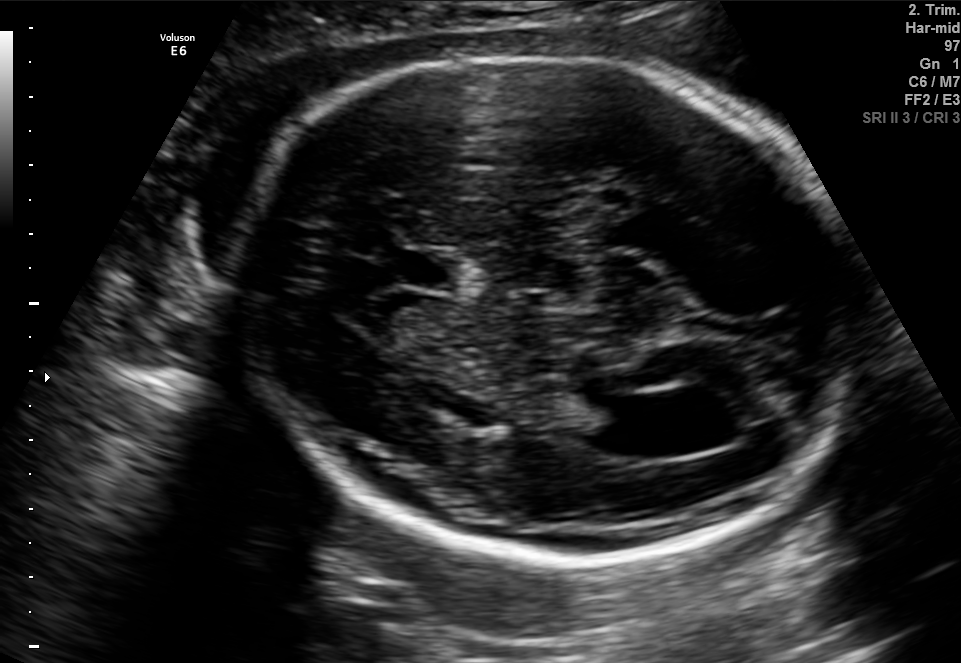
Fetal brain, trans-ventricular plane. Locate the cavum septum pellucidum.

CSP: [367,240,481,299]